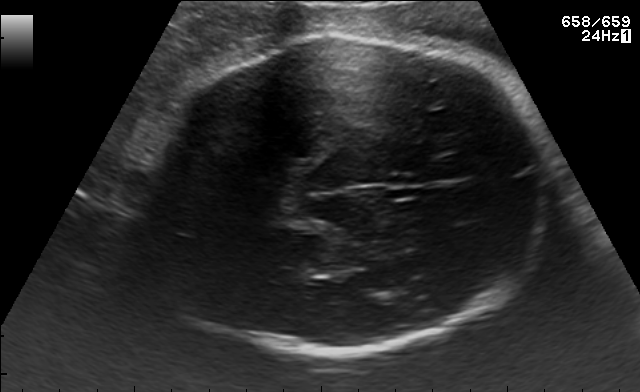
Fetal brain, trans-thalamic plane. Where is the fetal head?

Head bounding box: [120,37,552,351]